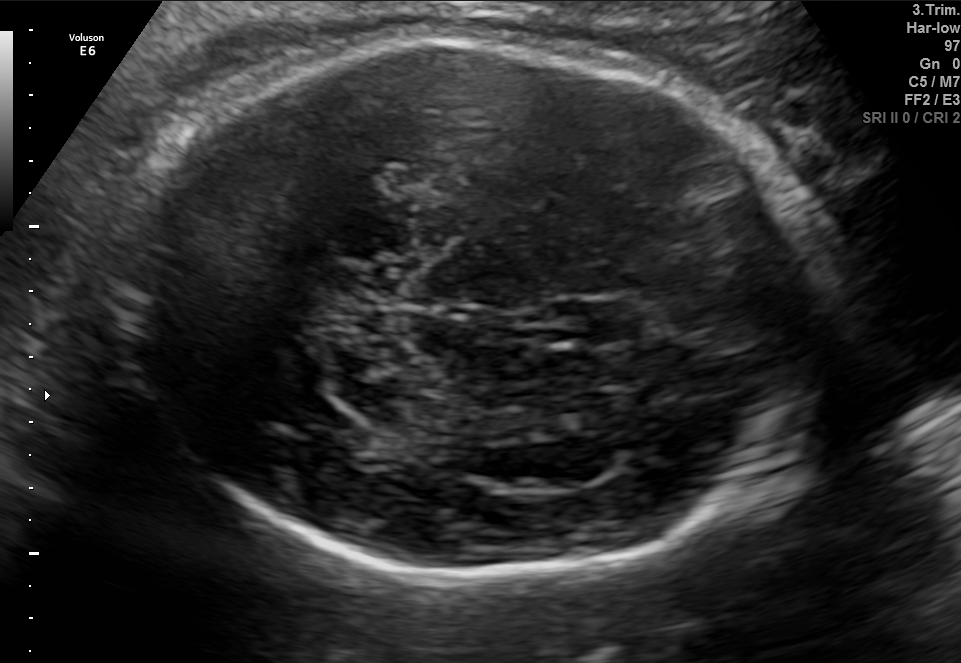
Fetal brain, trans-thalamic plane. Where is the fetal head?

Head bounding box: [116,40,845,575]